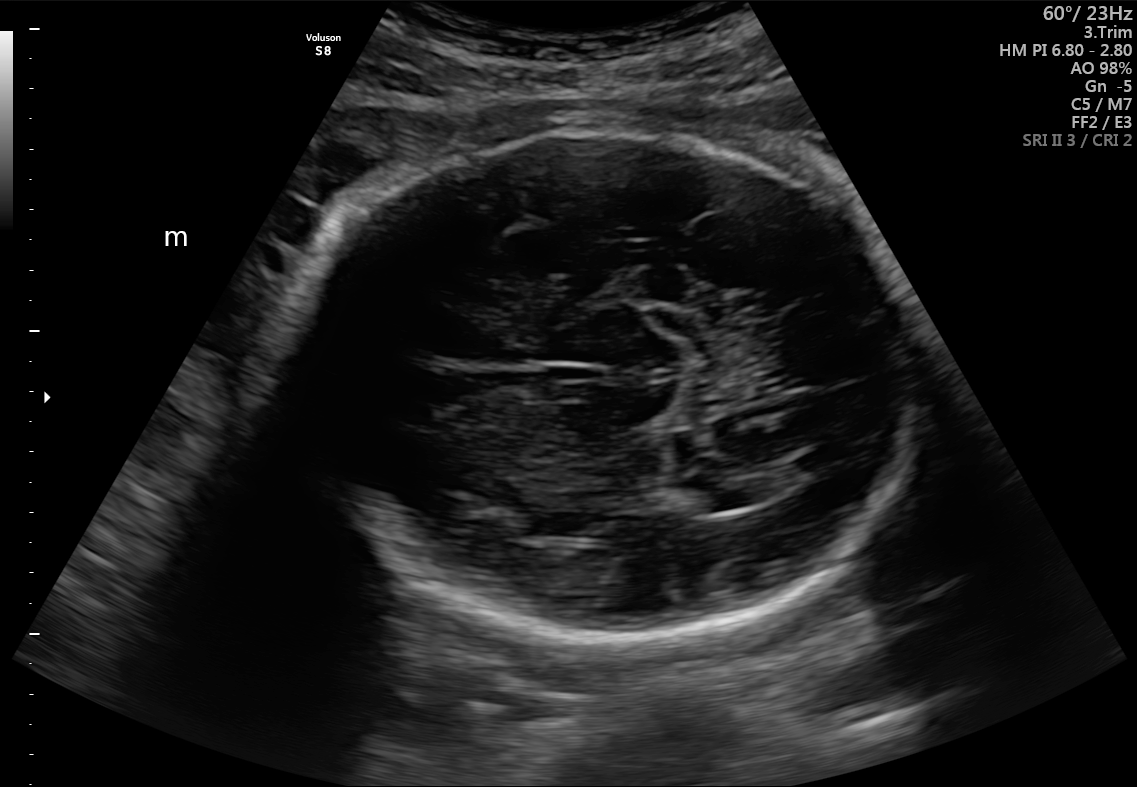
Fetal brain, trans-thalamic plane. Locate the fetal head and, if visible, the cavum septum pellucidum (CSP) and lateral ventricle (LV). Give bounding boxes as [x1,y1,x2,y2].

Head: [286,135,920,645]
Lateral ventricle: [684,465,767,519]